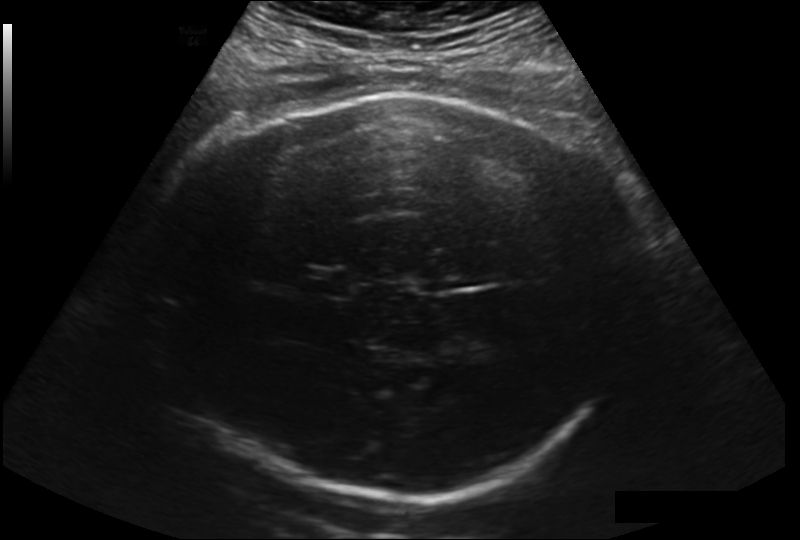
Fetal head ultrasound. Image width: 179.8 mm. Where is the fetal head?

Head bounding box: [141,92,631,497]